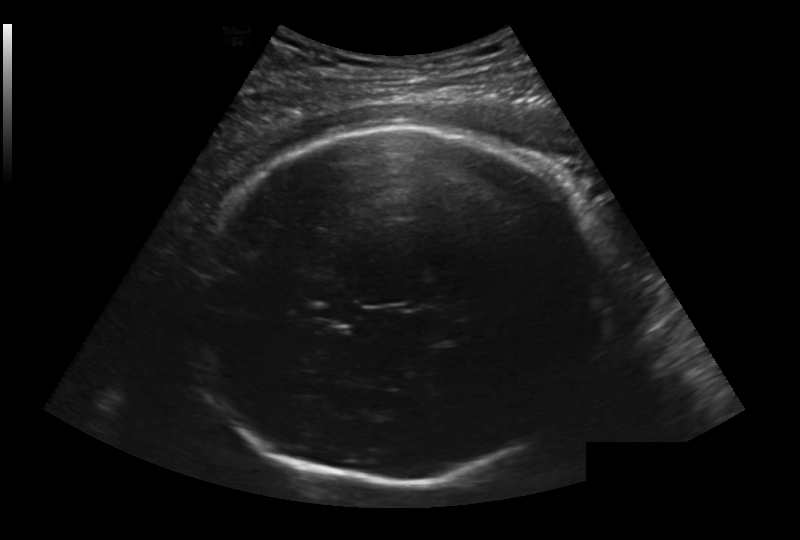
Fetal head ultrasound. Image width: 188.7 mm. Where is the fetal head?

Head bounding box: [198,125,607,485]